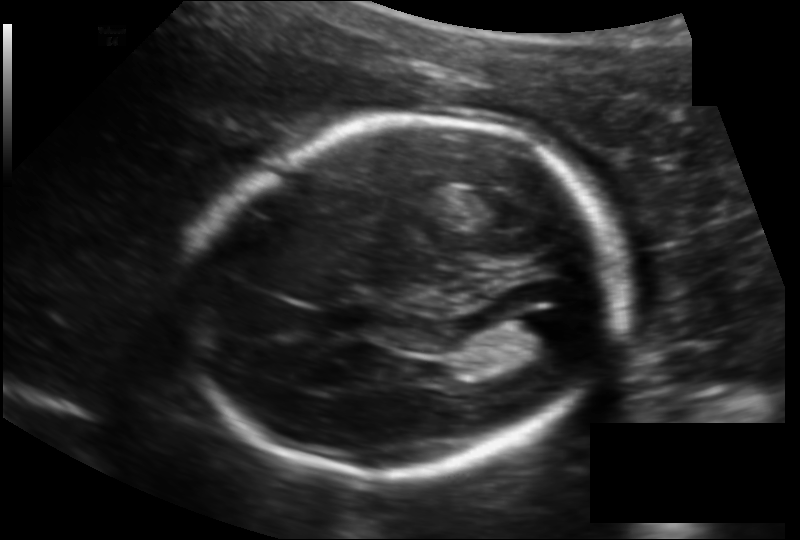
Estimate the fetal head circumference from this 2D ultrasound. Image width: 115.9 mm.

Head circumference: 185.8 mm.